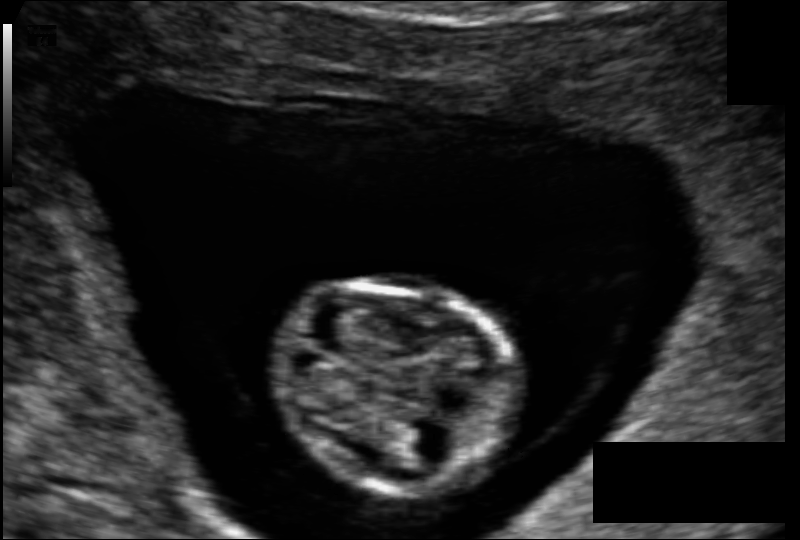
Estimate the fetal head circumference from this 2D ultrasound. Image width: 71.4 mm.

Head circumference: 65.8 mm.